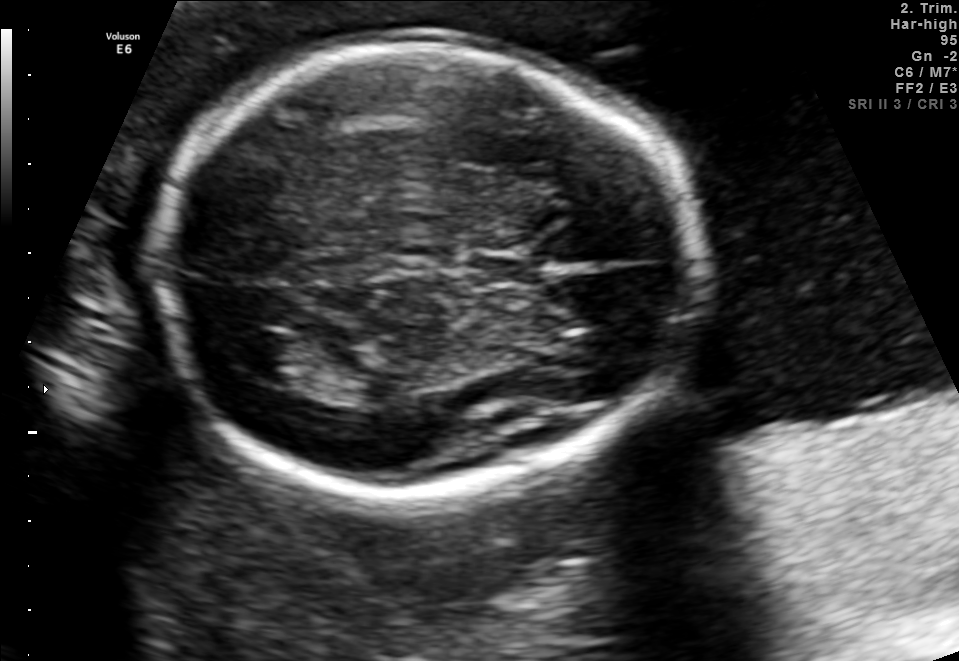
In this fetal brain, trans-thalamic plane, give the bounding box of the fetal head.

[151,49,700,490]